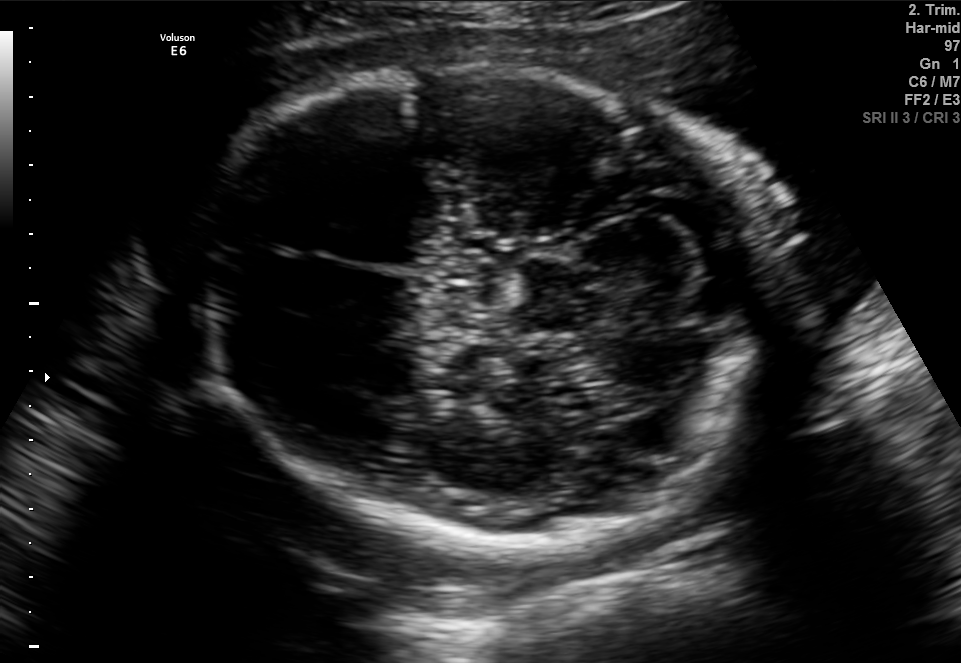
Classify this ultrasound image as one of these — fetal abdomen, fetal brain, fetal femur, fetal thorax, maternal cervix, or other. If it's fetal brain and one of the three standard brain planes (trans-thalamic, trans-cerebellum, trans-ventricular), name which.

Fetal brain (trans-cerebellum plane)